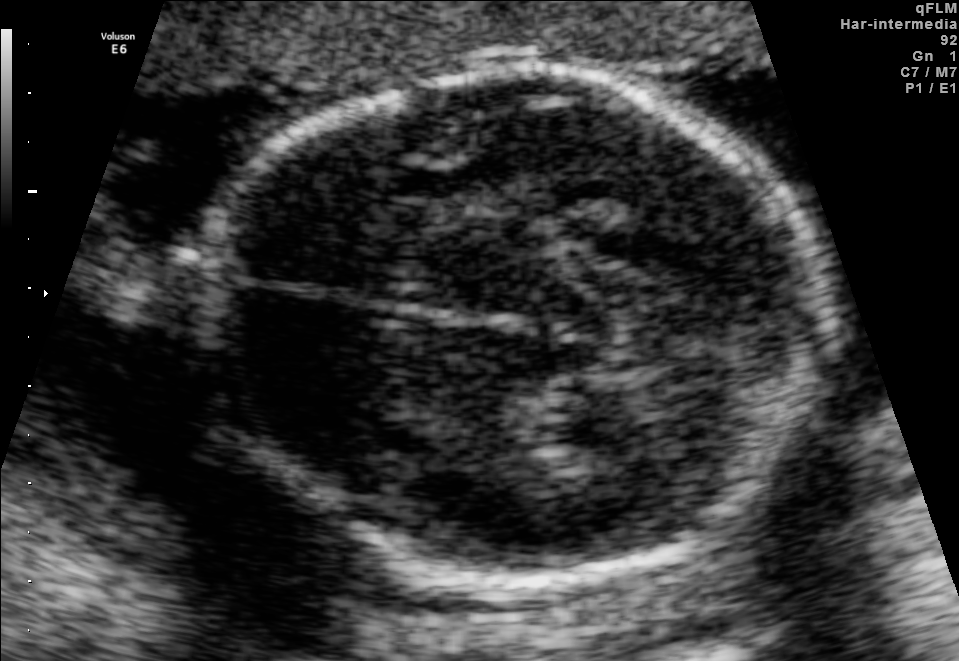
Fetal brain, trans-thalamic plane. Where is the lateral ventricle?

Lateral ventricle bounding box: [541,377,686,467]